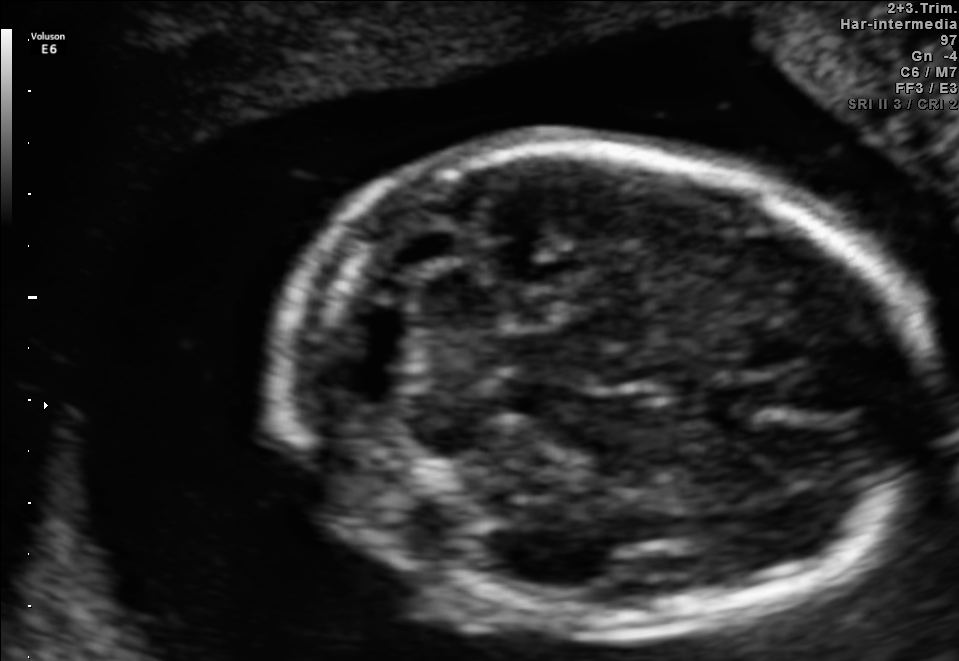
Identify the standard plane in this ultrasound image: fetal abdomen, fetal brain, fetal femur, fetal thorax, maternal cervix, or other. If it's fetal brain and one of the three standard brain planes (trans-thalamic, trans-cerebellum, trans-ventricular), name which.

Fetal brain (trans-cerebellum plane)